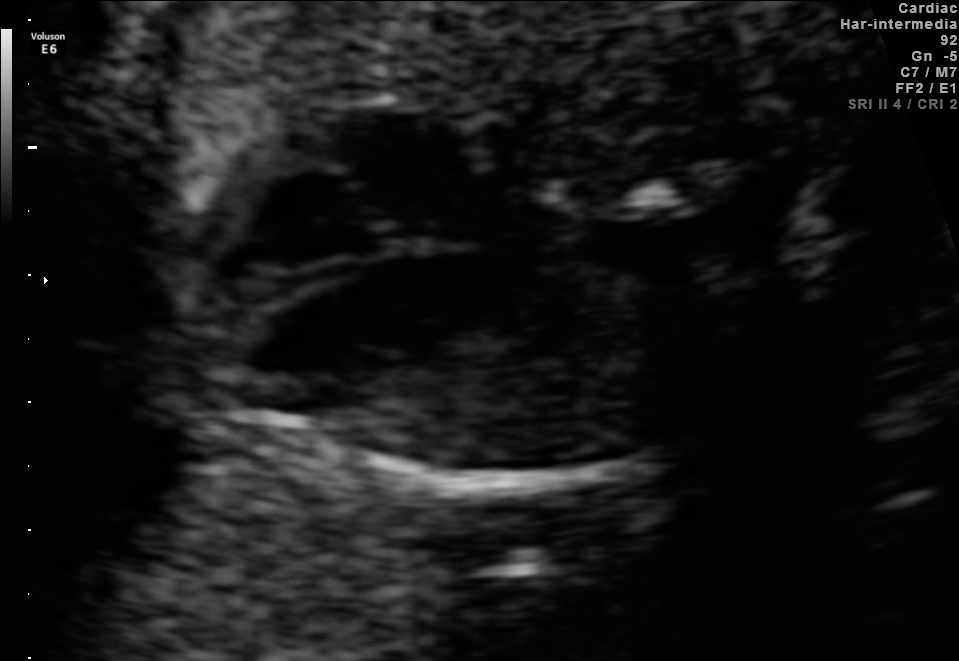
Identify the standard plane in this ultrasound image: fetal abdomen, fetal brain, fetal femur, fetal thorax, maternal cervix, or other. If it's fetal brain and one of the three standard brain planes (trans-thalamic, trans-cerebellum, trans-ventricular), name which.

Fetal thorax